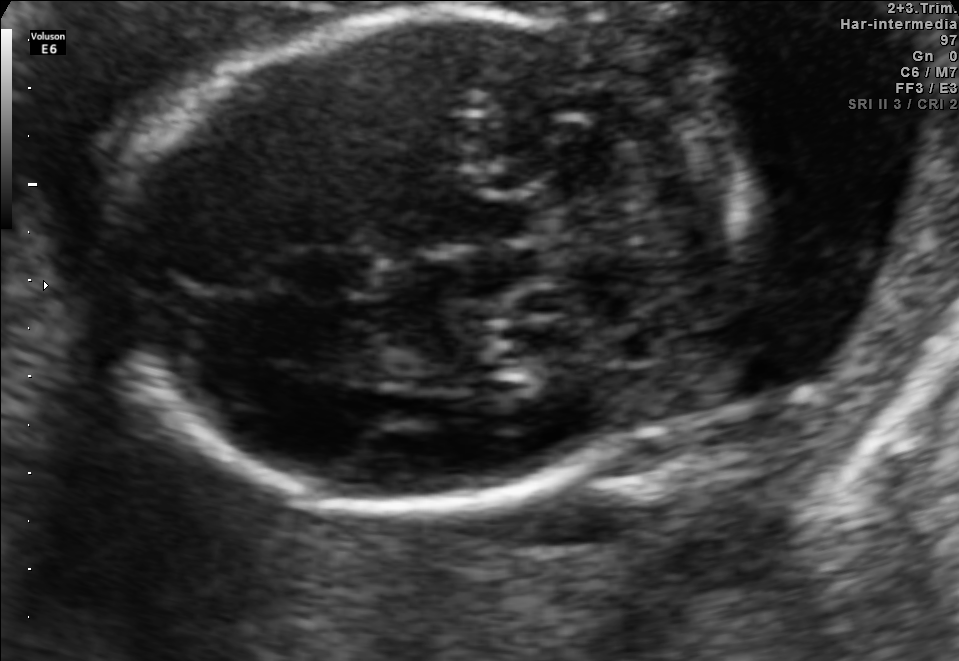
Fetal brain, trans-cerebellum plane. Where is the cavum septum pellucidum?

CSP bounding box: [289,245,380,300]